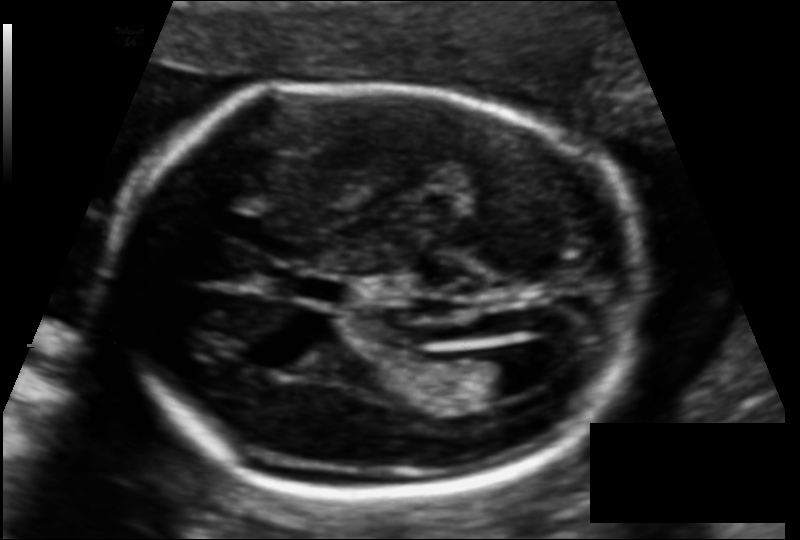
Fetal head ultrasound. Image width: 92.4 mm. Locate the fetal head and, if visible, the cavum septum pellucidum (CSP) and lateral ventricle (LV). Give bounding boxes as [x1,y1,x2,y2].

Head: [105,87,647,493]
CSP: [284,270,347,307]
Lateral ventricle: [451,347,537,406]